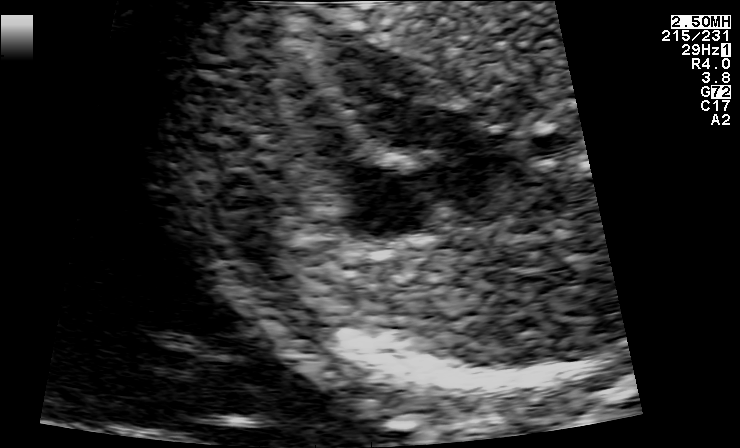
This is a 2D ultrasound frame. Does it show fetal abdomen, fetal brain, fetal femur, fetal thorax, maternal cervix, or other? If it's fetal brain and one of the three standard brain planes (trans-thalamic, trans-cerebellum, trans-ventricular), name which.

Other